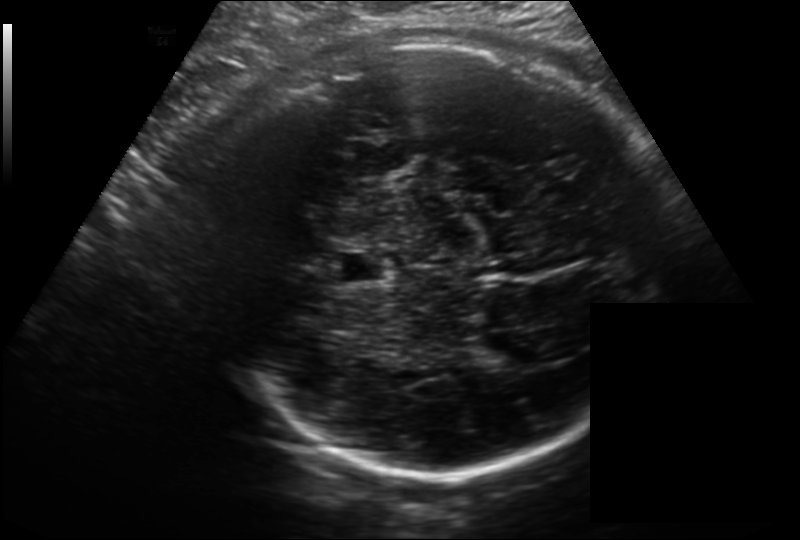
In this fetal head ultrasound, give the bounding box of the cavum septum pellucidum. Image width: 171.5 mm.

[333,251,392,282]